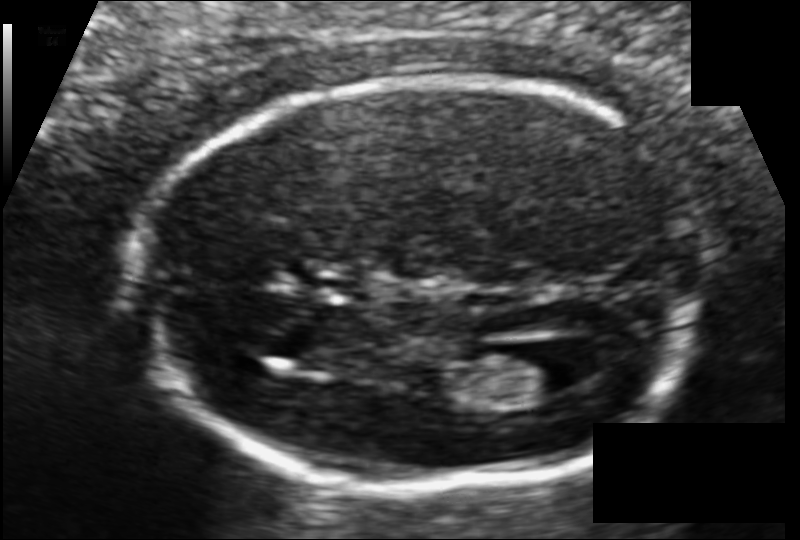
From this fetal ultrasound, estimate the head circumference (image width 83.6 mm).

Head circumference: 163.9 mm.